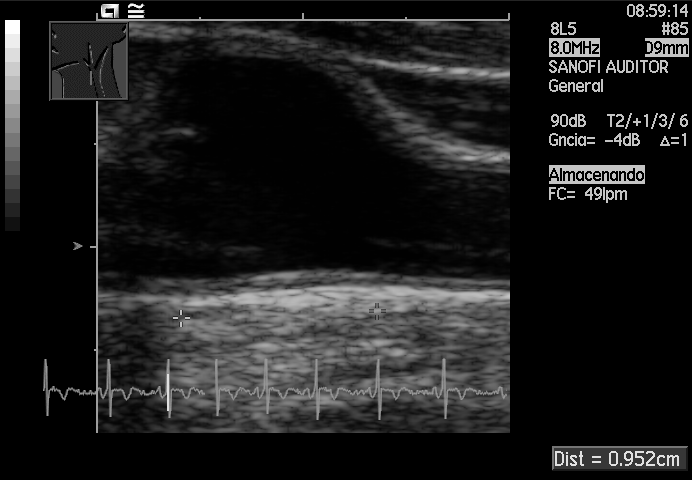
Classify this ultrasound image as one of these — fetal abdomen, fetal brain, fetal femur, fetal thorax, maternal cervix, or other. If it's fetal brain and one of the three standard brain planes (trans-thalamic, trans-cerebellum, trans-ventricular), name which.

Other